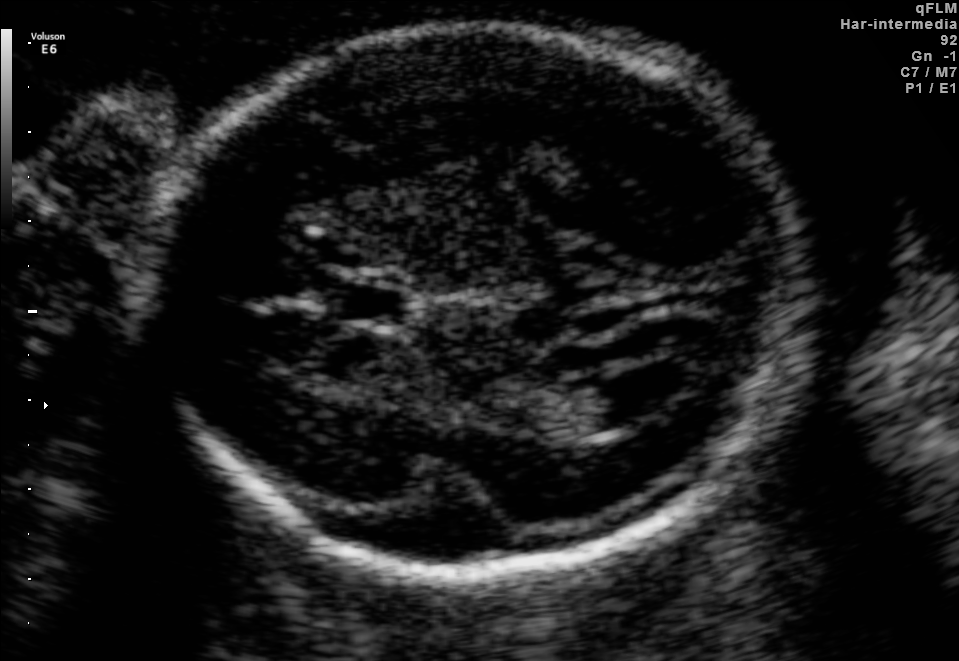
Fetal brain, trans-ventricular plane. Where is the cavum septum pellucidum?

CSP bounding box: [317,276,425,331]